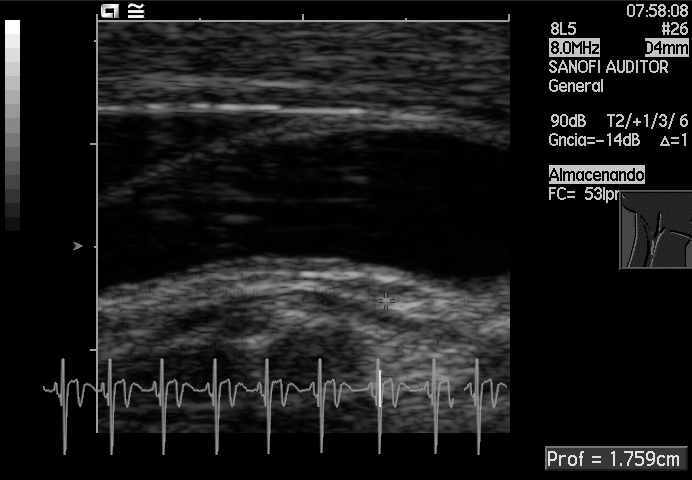
This is a 2D ultrasound frame. Does it show fetal abdomen, fetal brain, fetal femur, fetal thorax, maternal cervix, or other? If it's fetal brain and one of the three standard brain planes (trans-thalamic, trans-cerebellum, trans-ventricular), name which.

Other